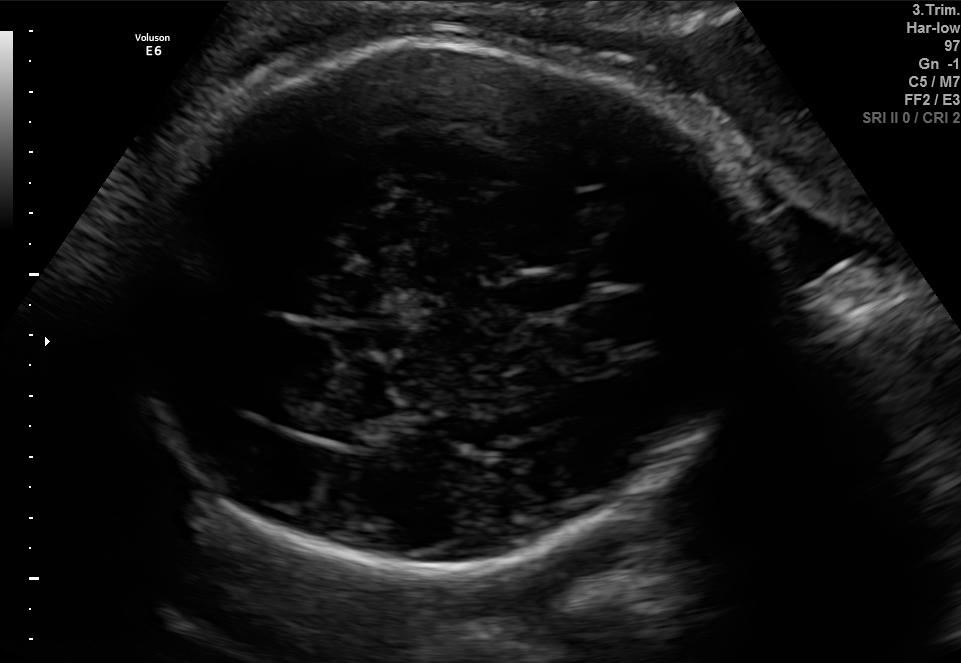
Fetal brain, trans-ventricular plane. Where is the fetal head?

Head bounding box: [108,35,781,582]